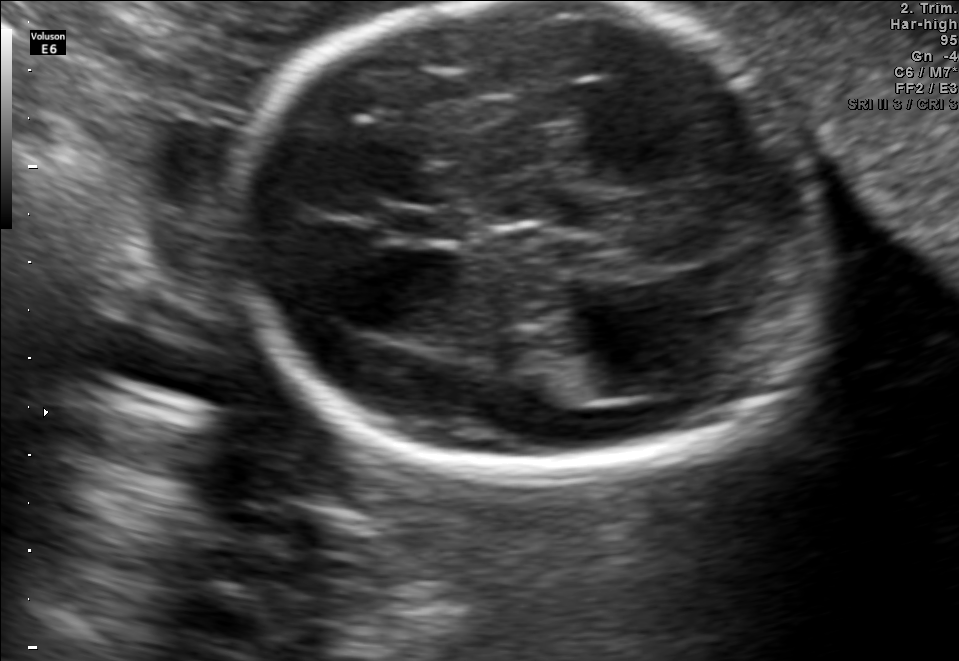
Fetal brain, trans-thalamic plane. Where is the cavum septum pellucidum?

CSP bounding box: [383,204,464,241]